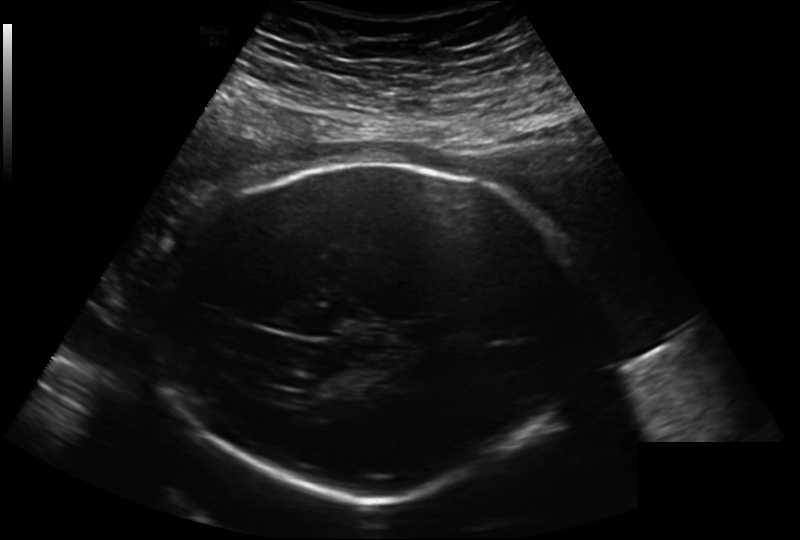
Fetal head ultrasound. Image width: 192.6 mm. Where is the fetal head?

Head bounding box: [159,163,582,498]